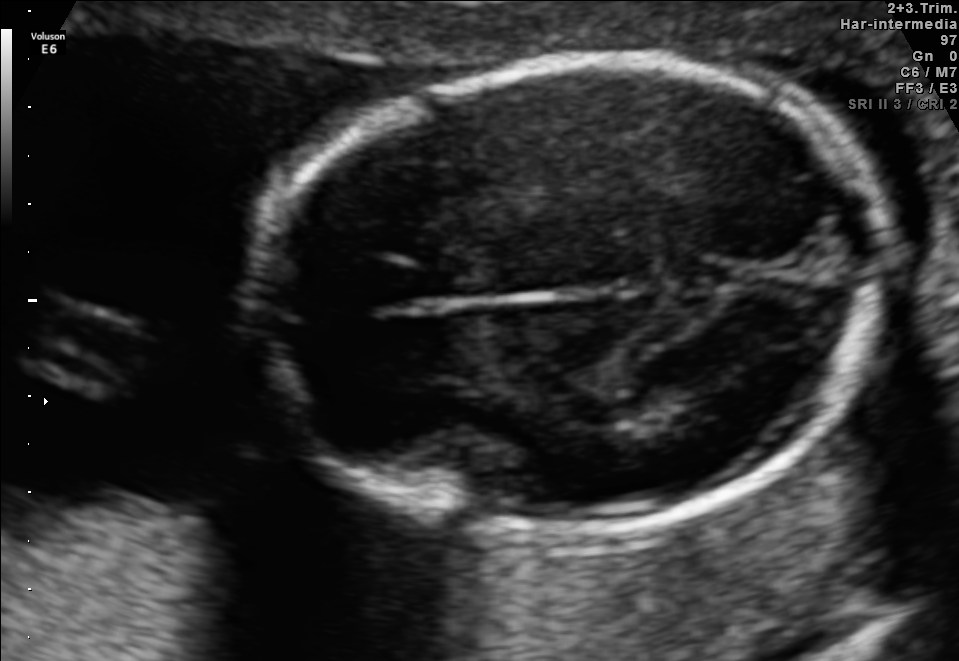
In this fetal brain, trans-thalamic plane, give bounding boxes for the head outline, cavum septum pellucidum (CSP), and lateral ventricle (LV), where visible.

Head: [256,57,893,536]